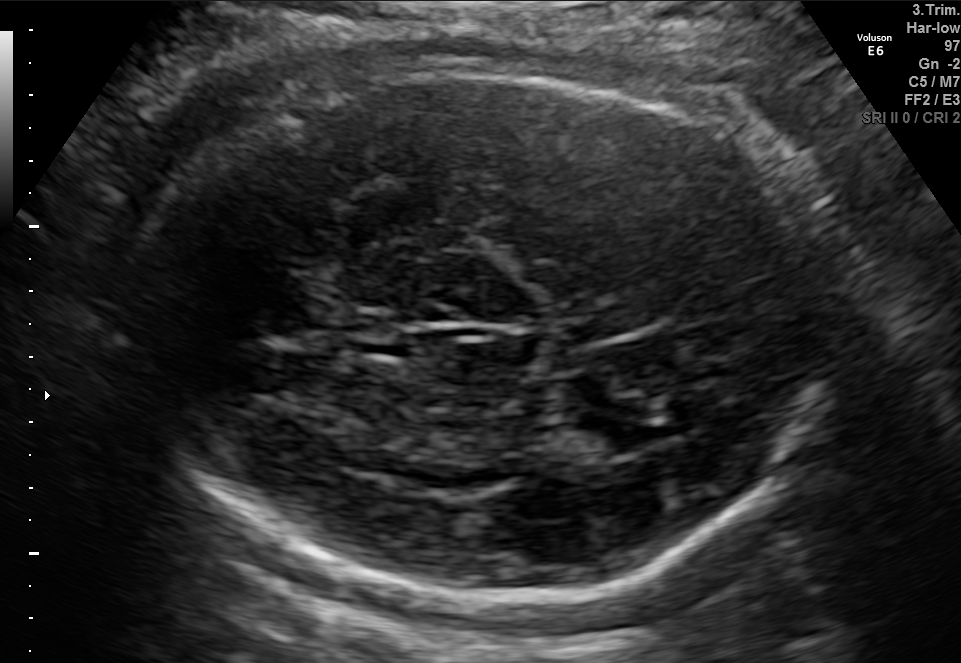
In this fetal brain, trans-thalamic plane, give the bounding box of the fetal head.

[131,66,830,611]